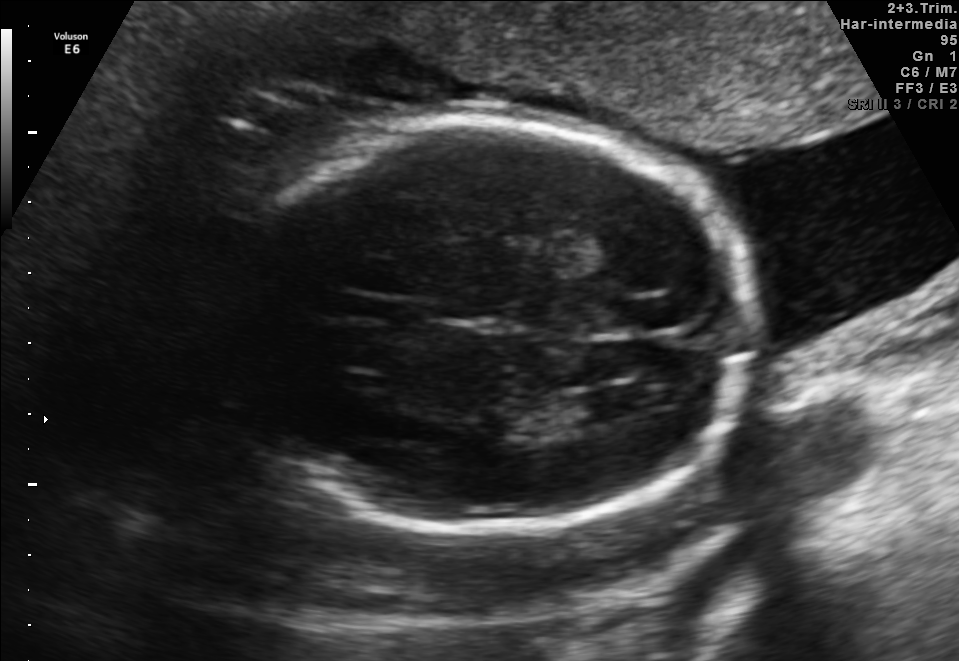
In this fetal brain, trans-ventricular plane, give the bounding box of the cavum septum pellucidum.

[352,297,409,324]